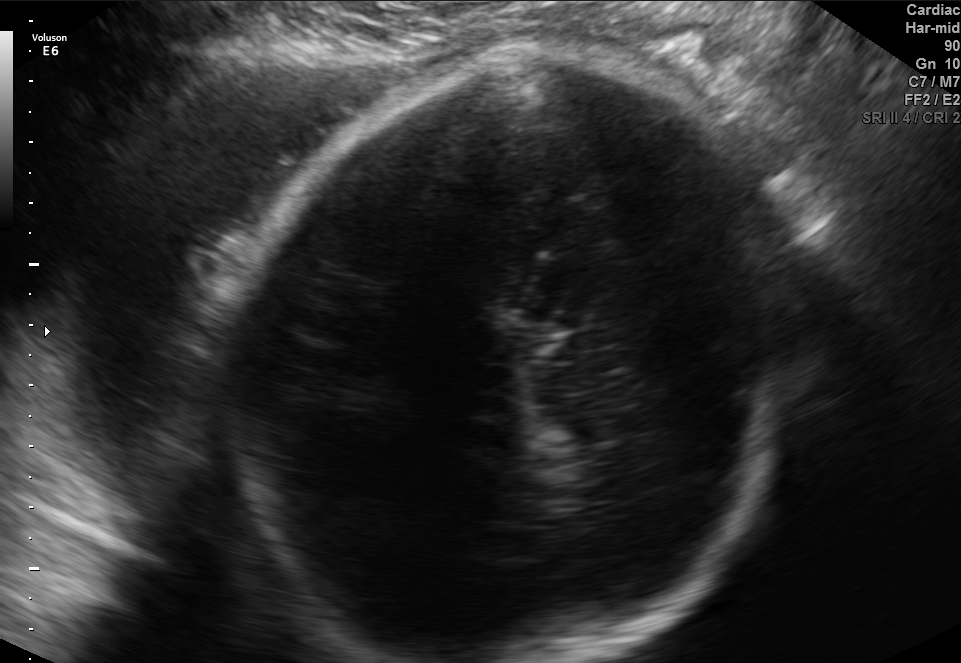
Fetal brain, trans-thalamic plane. Where is the fetal head?

Head bounding box: [228,57,799,662]